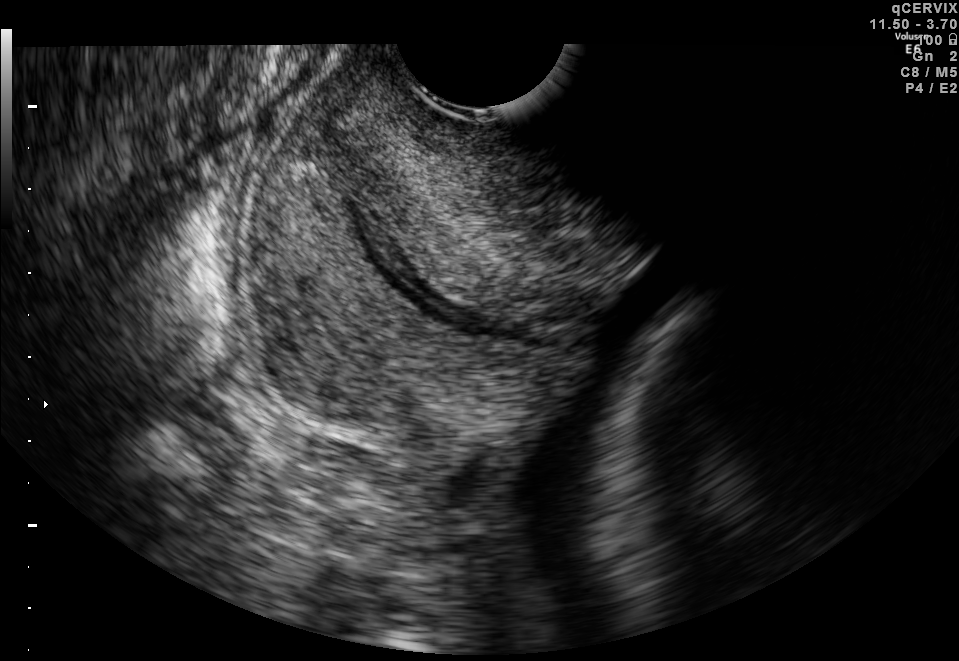
Identify the standard plane in this ultrasound image: fetal abdomen, fetal brain, fetal femur, fetal thorax, maternal cervix, or other. If it's fetal brain and one of the three standard brain planes (trans-thalamic, trans-cerebellum, trans-ventricular), name which.

Maternal cervix